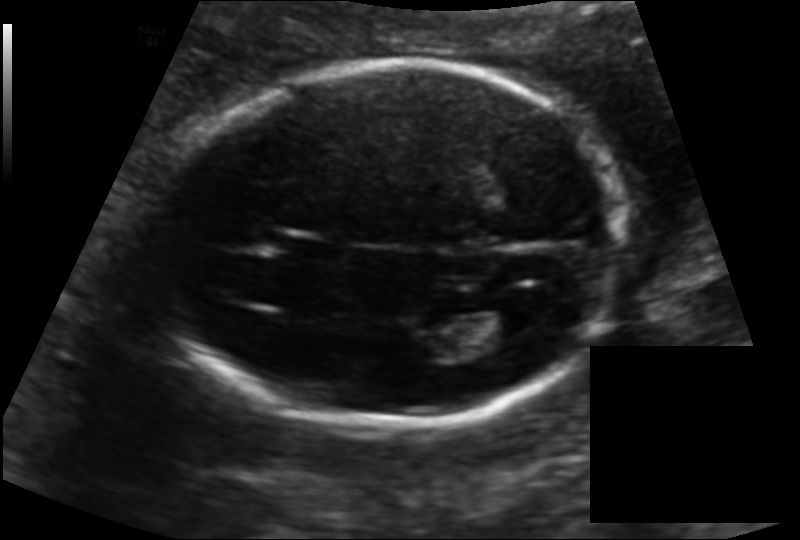
In this fetal head ultrasound, give the bounding box of the cavum septum pellucidum. Image width: 110.8 mm.

[266,227,336,266]